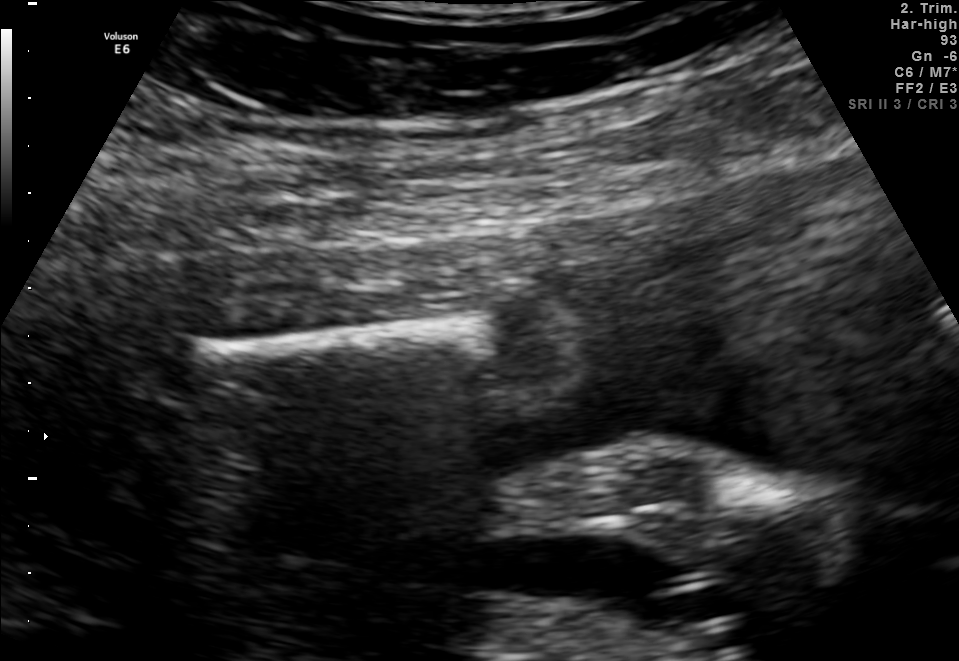
Which standard ultrasound plane is shown: fetal abdomen, fetal brain, fetal femur, fetal thorax, maternal cervix, or other? If it's fetal brain and one of the three standard brain planes (trans-thalamic, trans-cerebellum, trans-ventricular), name which.

Other